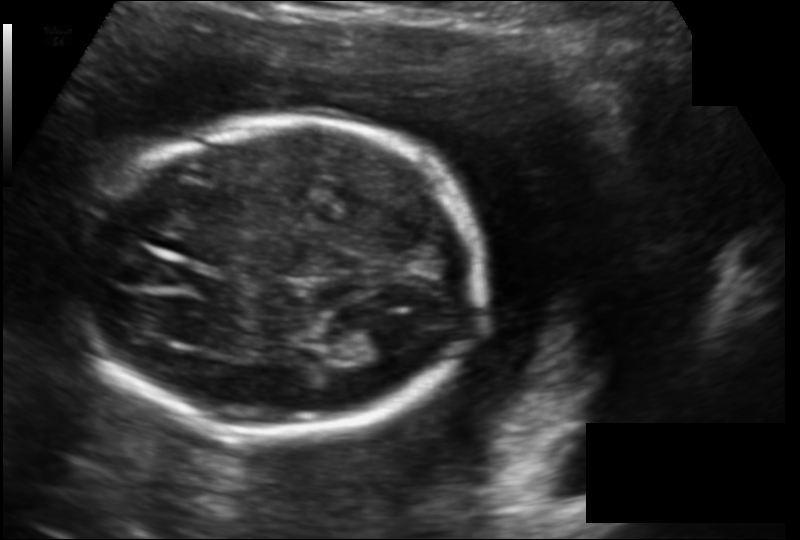
In this fetal head ultrasound, give the bounding box of the fetal head. Image width: 113.3 mm.

[75,119,481,434]